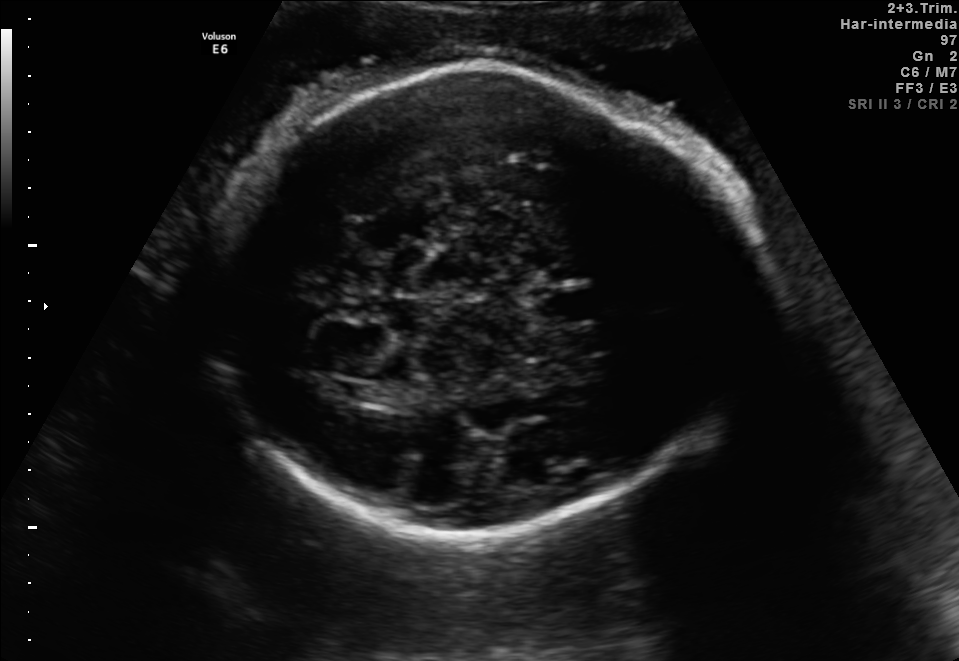
In this fetal brain, trans-thalamic plane, give the bounding box of the cavum septum pellucidum.

[532,284,604,326]